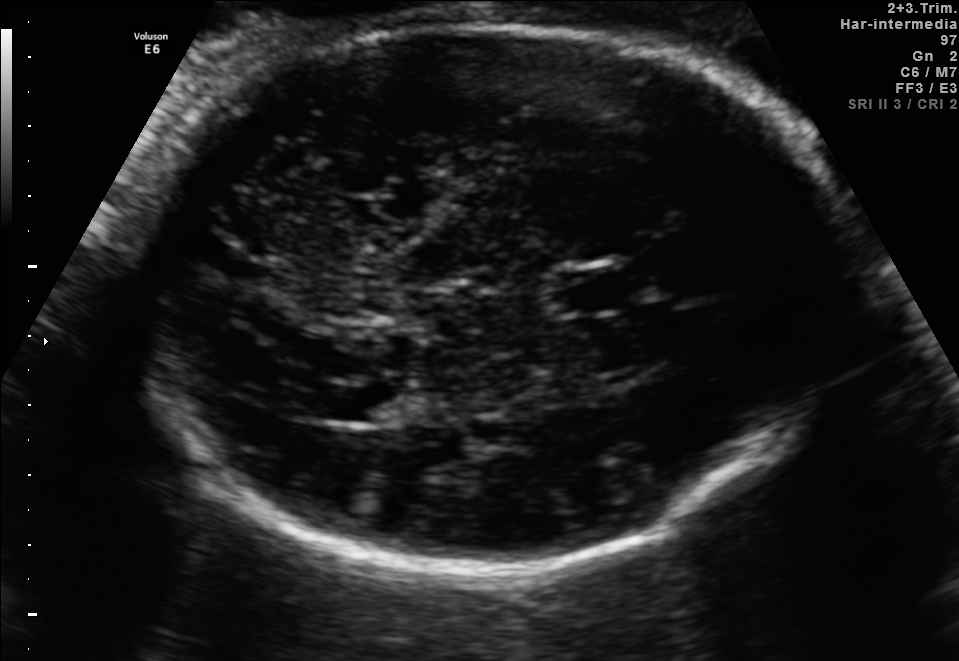
In this fetal brain, trans-thalamic plane, give the bounding box of the lateral ventricle.

[305,383,391,424]